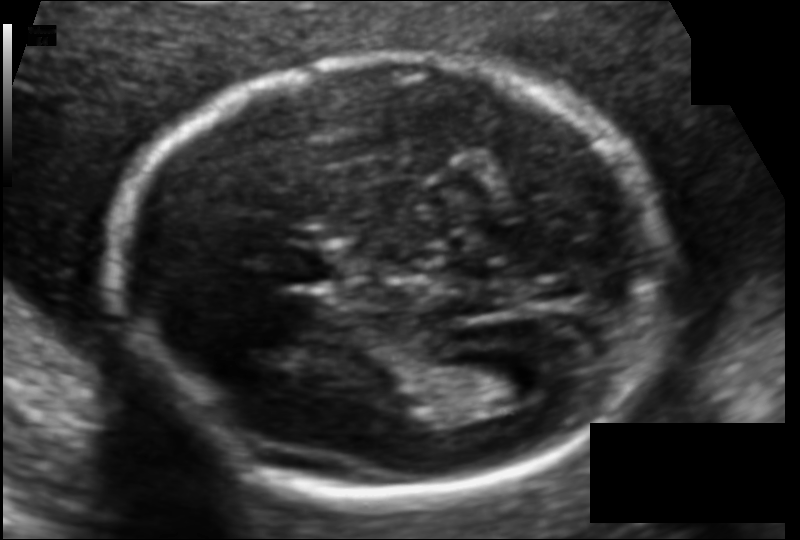
What is the fetal head circumference? Image width is 83.5 mm.

166.9 mm